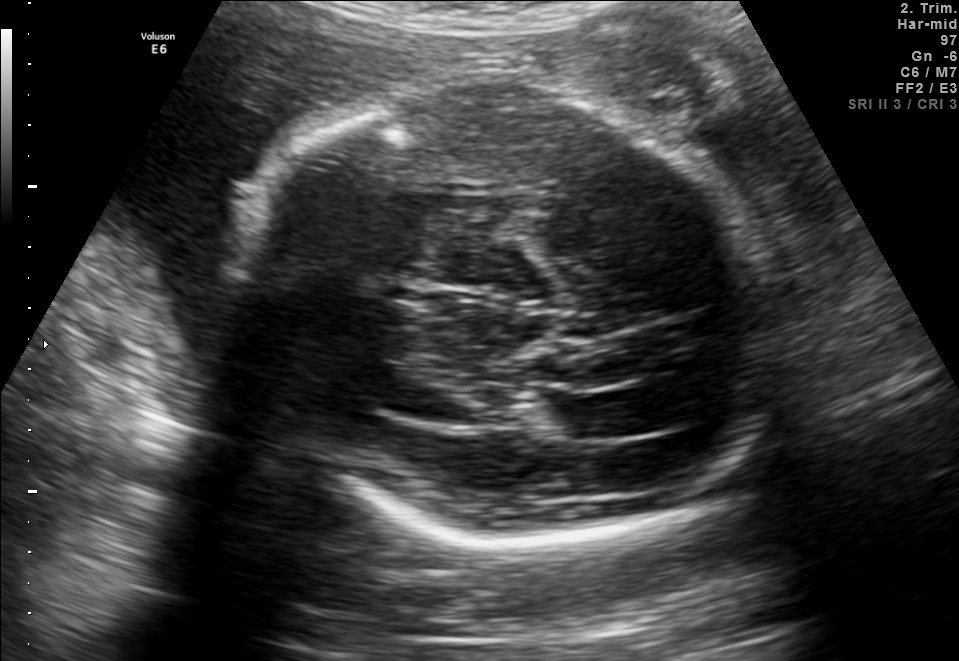
Fetal brain, trans-thalamic plane. Where is the lateral ventricle?

Lateral ventricle bounding box: [542,393,632,441]